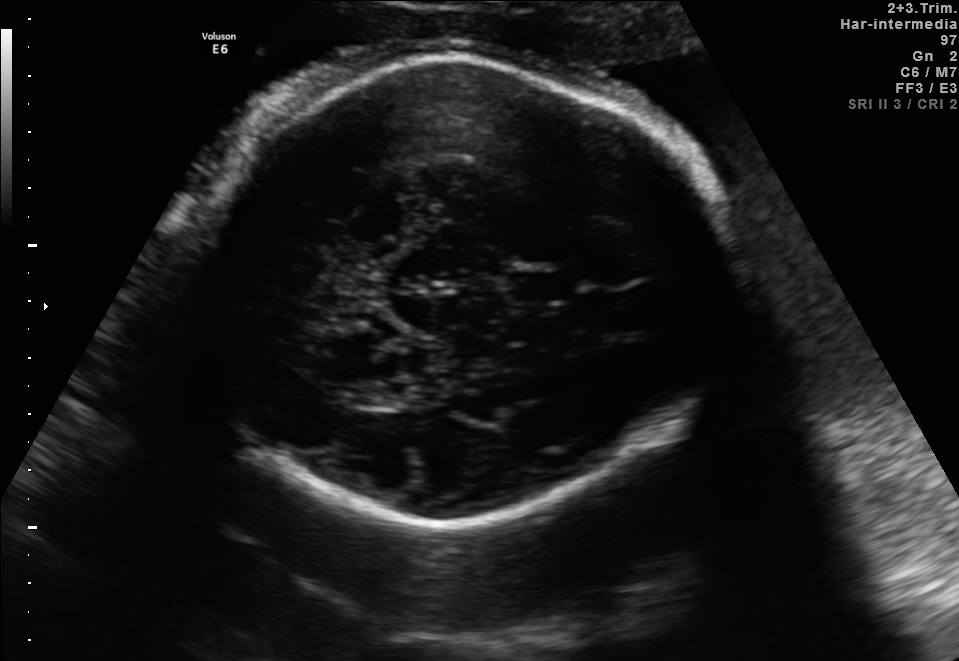
Fetal brain, trans-thalamic plane. Give [x1,y1,x2,y2] bounding boxes for each visible structure among: fetal head, CSP, LV.

Head: [183,54,724,523]
CSP: [506,273,568,300]
Lateral ventricle: [350,383,408,409]